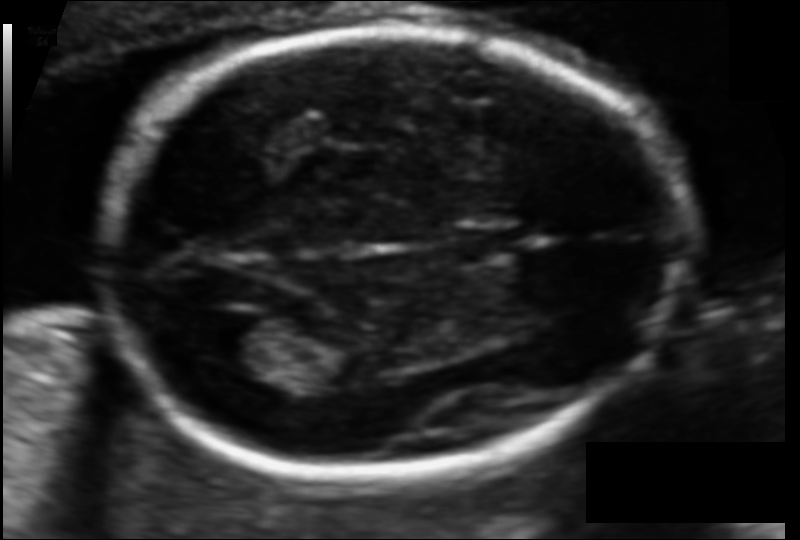
Fetal head ultrasound. Image width: 77.8 mm. Where is the cavum septum pellucidum?

CSP bounding box: [458,224,520,263]